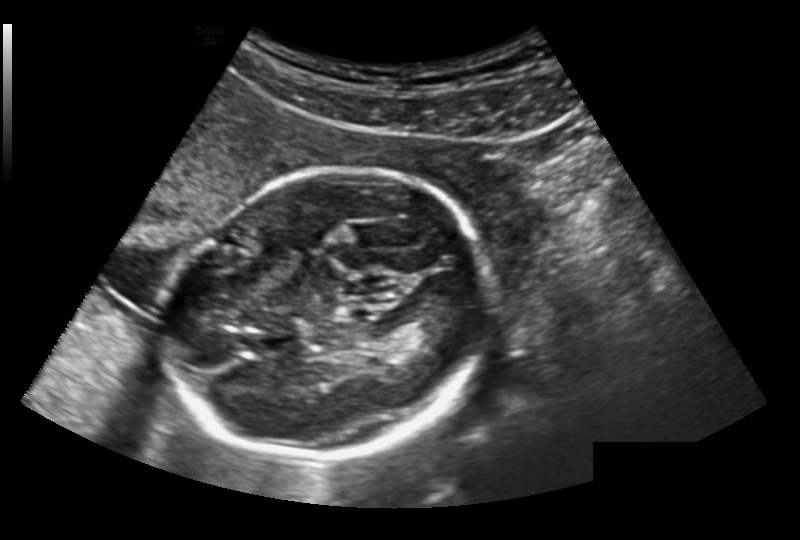
Fetal head ultrasound. Image width: 152.5 mm. Locate the fetal head.

Head: [174,167,485,462]